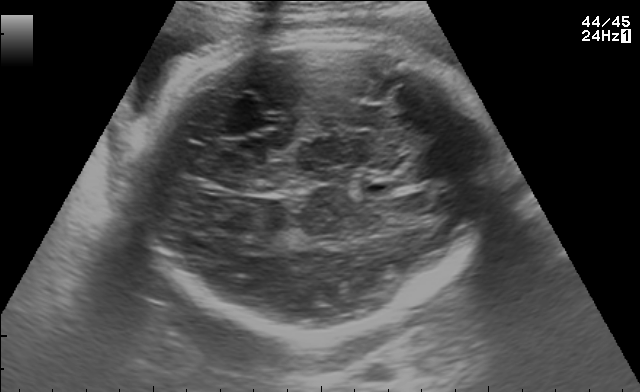
Classify this ultrasound image as one of these — fetal abdomen, fetal brain, fetal femur, fetal thorax, maternal cervix, or other. If it's fetal brain and one of the three standard brain planes (trans-thalamic, trans-cerebellum, trans-ventricular), name which.

Fetal brain (trans-thalamic plane)